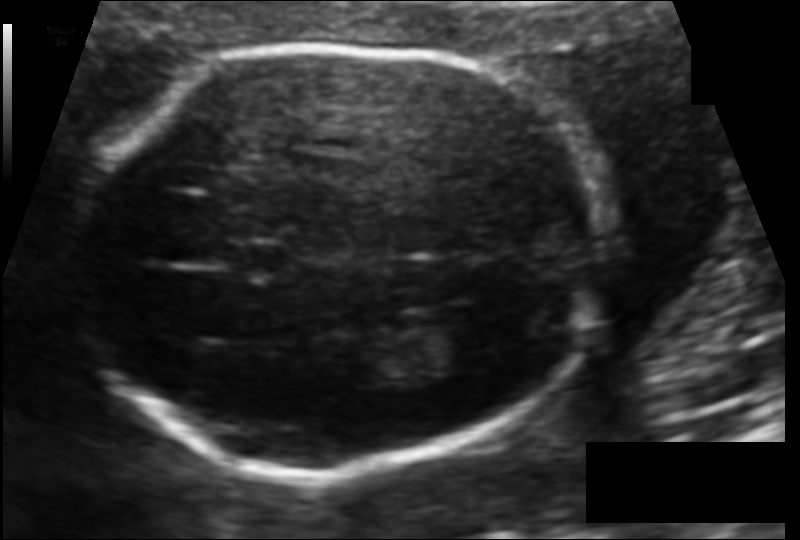
In this fetal head ultrasound, give the bounding box of the cavum septum pellucidum. Image width: 86.3 mm.

[230,244,293,277]